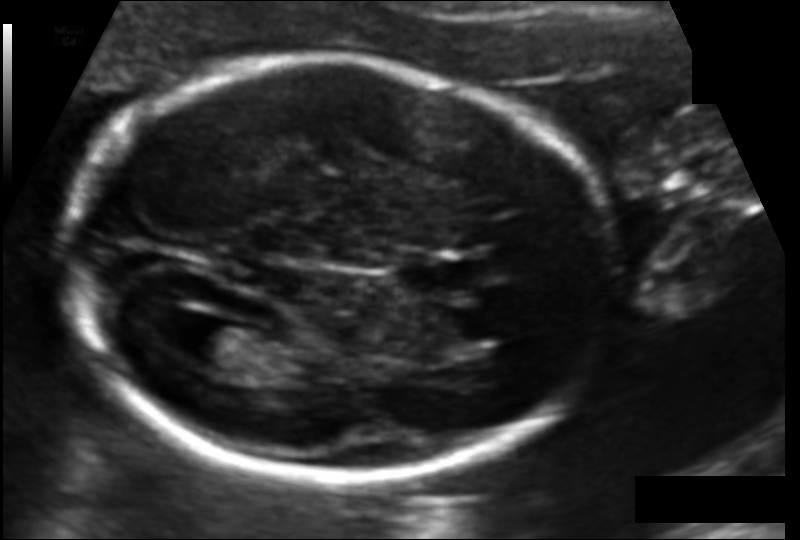
Fetal head ultrasound. Image width: 91.0 mm. Where is the fetal head?

Head bounding box: [64,57,616,481]